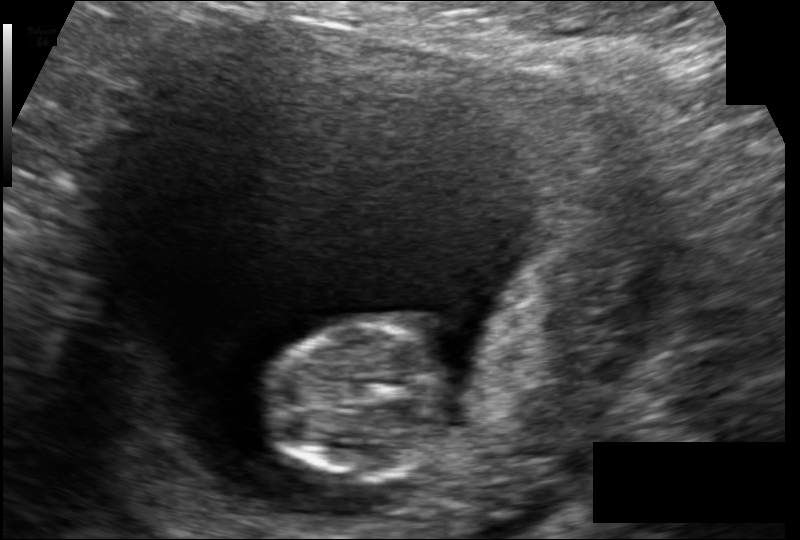
Fetal head ultrasound. Image width: 93.6 mm. Where is the fetal head?

Head bounding box: [263,323,449,482]